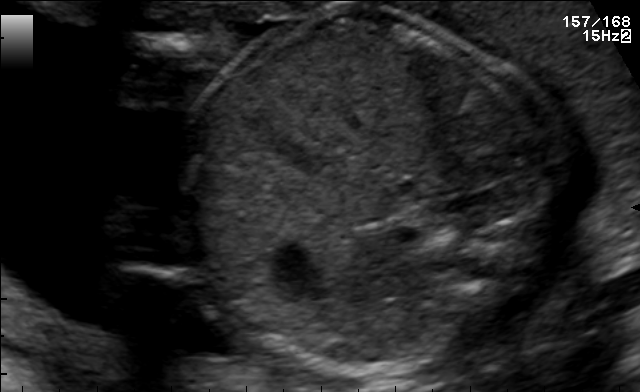
Which standard ultrasound plane is shown: fetal abdomen, fetal brain, fetal femur, fetal thorax, maternal cervix, or other? If it's fetal brain and one of the three standard brain planes (trans-thalamic, trans-cerebellum, trans-ventricular), name which.

Fetal abdomen